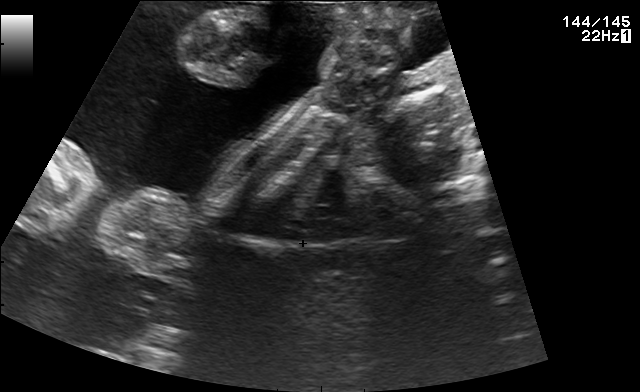
Classify this ultrasound image as one of these — fetal abdomen, fetal brain, fetal femur, fetal thorax, maternal cervix, or other. If it's fetal brain and one of the three standard brain planes (trans-thalamic, trans-cerebellum, trans-ventricular), name which.

Other